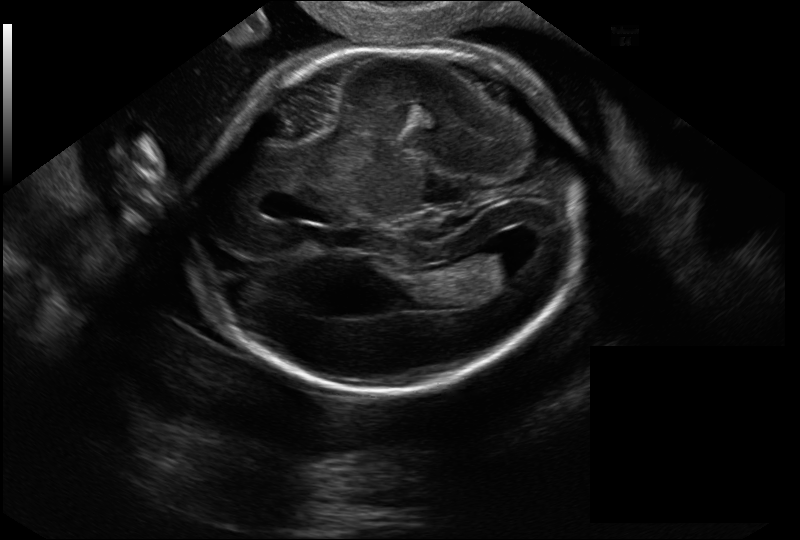
In this fetal head ultrasound, give the bounding box of the lateral ventricle. Image width: 115.6 mm.

[472,228,539,290]